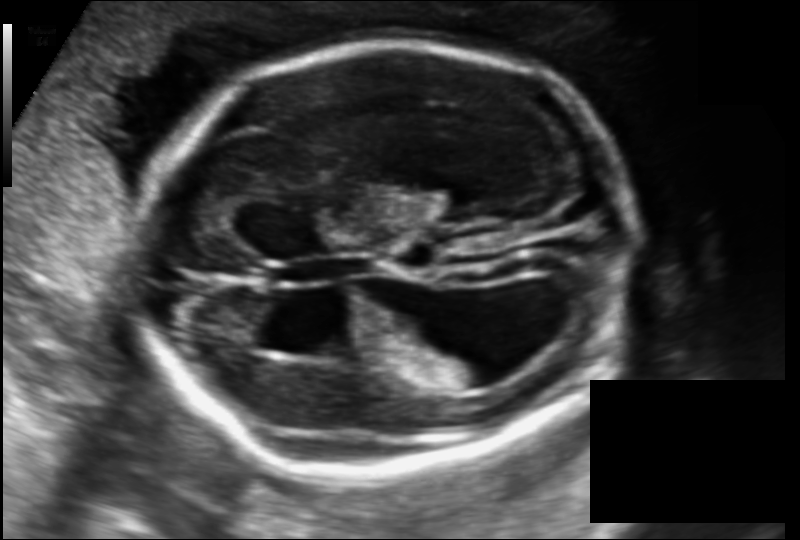
Fetal head ultrasound. Image width: 112.8 mm. Give [x1,y1,x2,y2] bounding boxes for each visible structure among: fetal head, CSP, LV.

Head: [133,44,635,466]